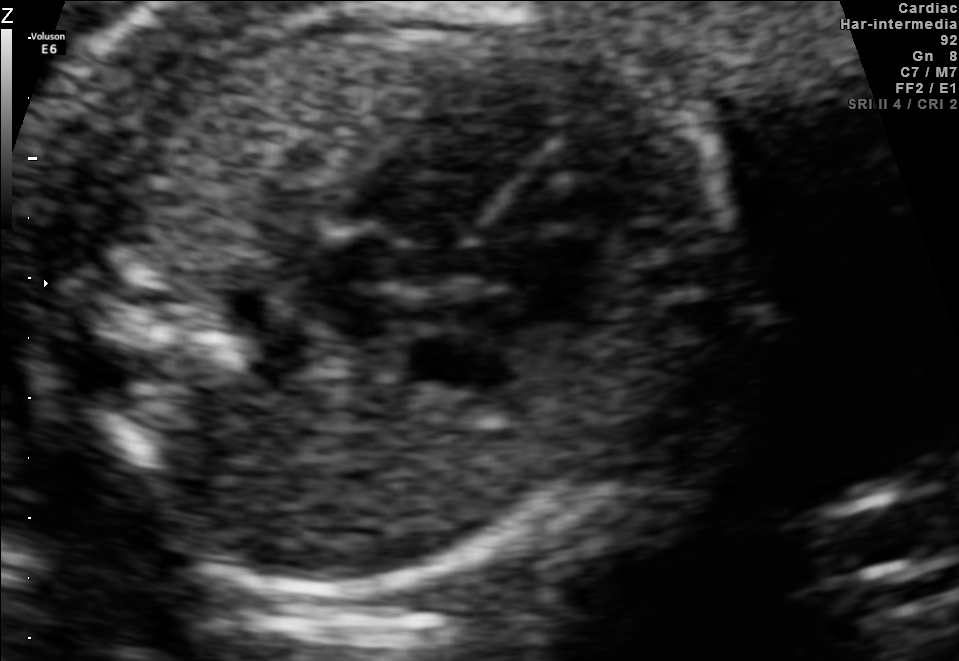
Classify this ultrasound image as one of these — fetal abdomen, fetal brain, fetal femur, fetal thorax, maternal cervix, or other. If it's fetal brain and one of the three standard brain planes (trans-thalamic, trans-cerebellum, trans-ventricular), name which.

Fetal thorax